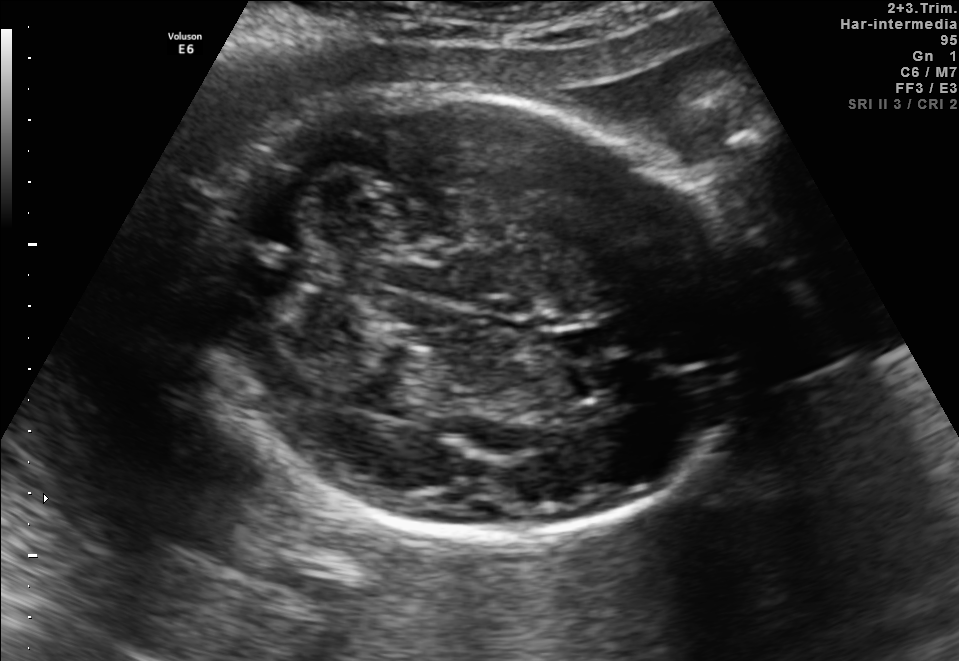
Classify this ultrasound image as one of these — fetal abdomen, fetal brain, fetal femur, fetal thorax, maternal cervix, or other. If it's fetal brain and one of the three standard brain planes (trans-thalamic, trans-cerebellum, trans-ventricular), name which.

Fetal brain (trans-cerebellum plane)